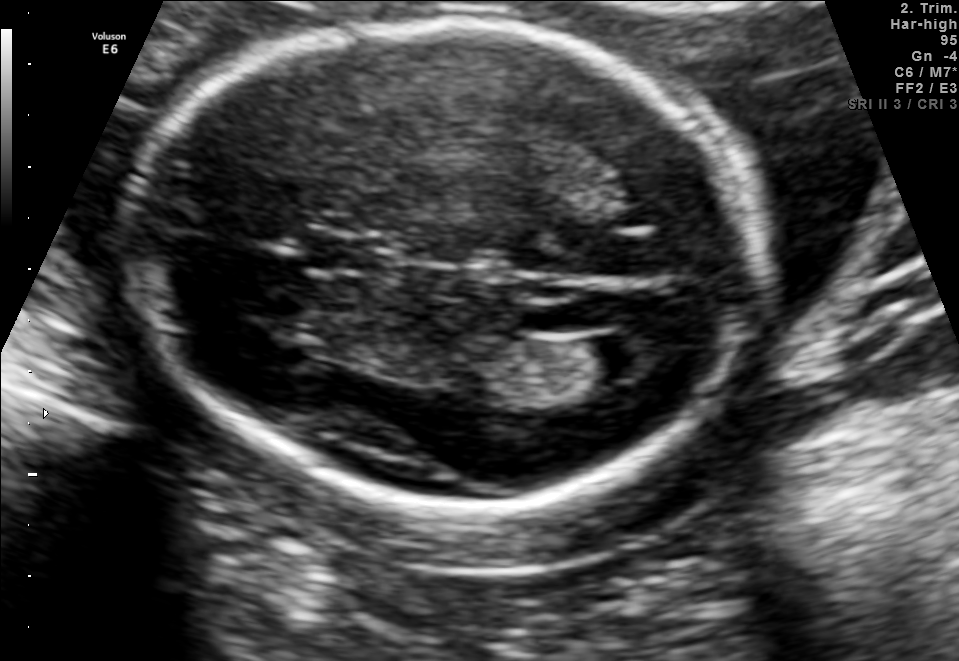
Fetal brain, trans-ventricular plane. Where is the lateral ventricle?

Lateral ventricle bounding box: [583,319,667,387]